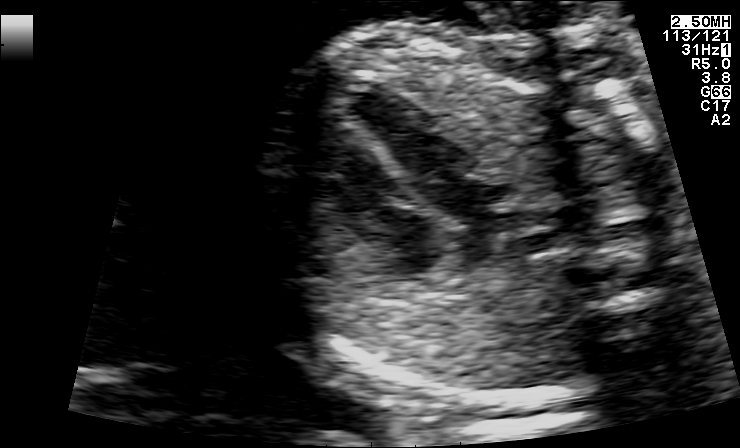
Which standard ultrasound plane is shown: fetal abdomen, fetal brain, fetal femur, fetal thorax, maternal cervix, or other? If it's fetal brain and one of the three standard brain planes (trans-thalamic, trans-cerebellum, trans-ventricular), name which.

Fetal thorax